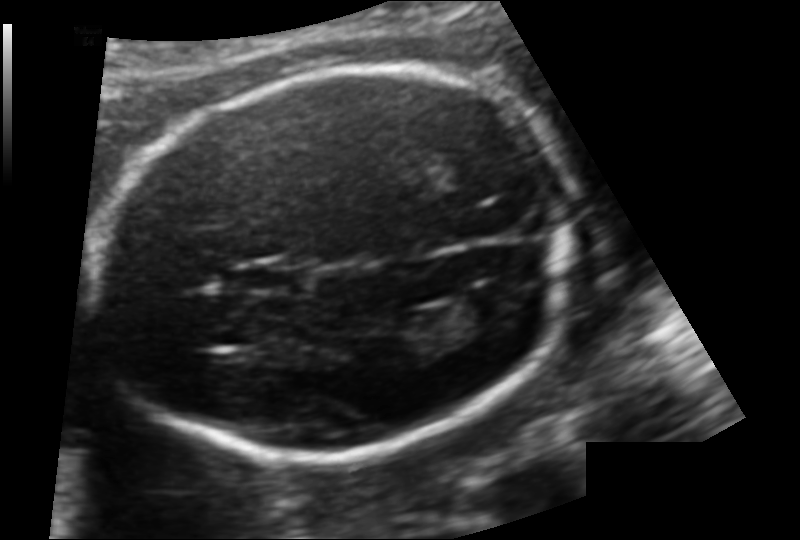
In this fetal head ultrasound, give bounding boxes for the head outline, cavum septum pellucidum (CSP), and lateral ventricle (LV), where visible. Image width: 98.8 mm.

Head: [95,69,570,466]
CSP: [230,255,308,300]
Lateral ventricle: [443,282,510,337]